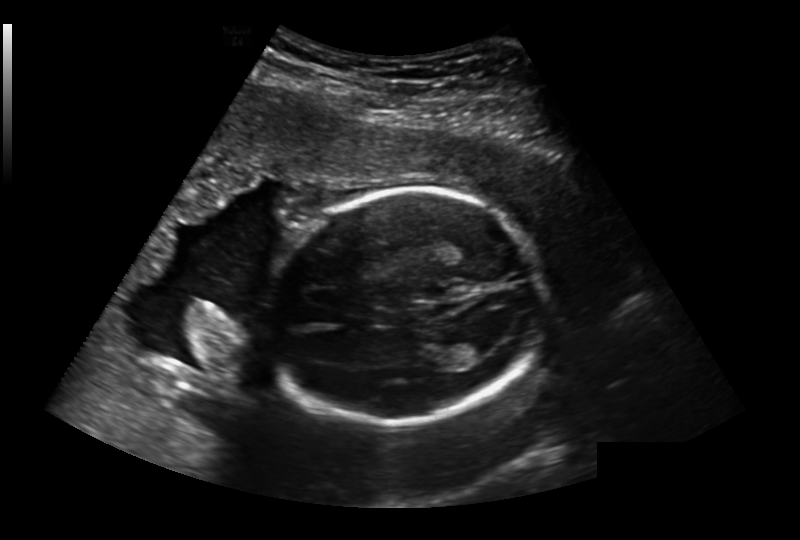
In this fetal head ultrasound, give the bounding box of the fetal head. Image width: 188.7 mm.

[264,190,541,425]